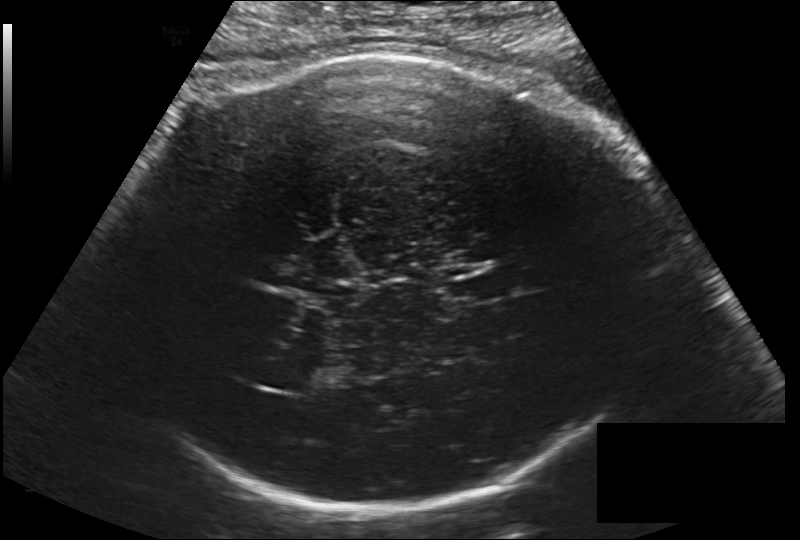
Measure the fetal head circumference shown in this ultrasound image. Image width: 162.2 mm.

Head circumference: 331.7 mm.